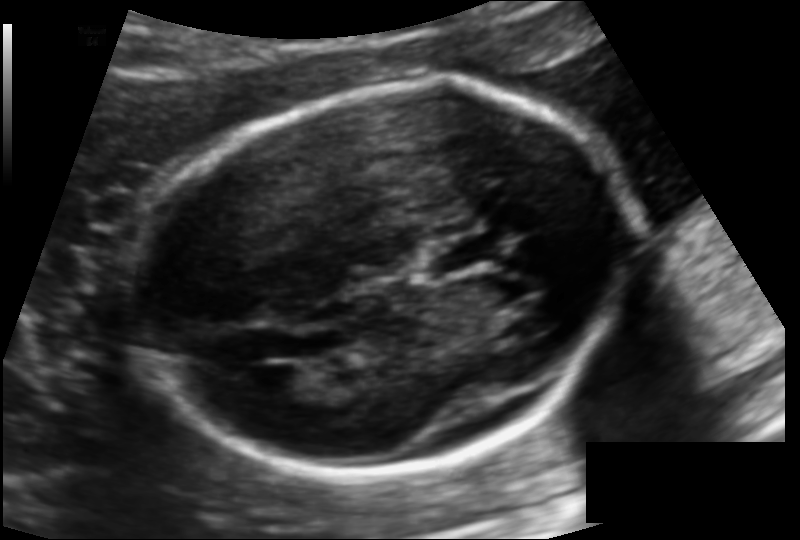
Fetal head ultrasound. Image width: 99.2 mm. Where is the cavum septum pellucidum?

CSP bounding box: [416,228,503,284]